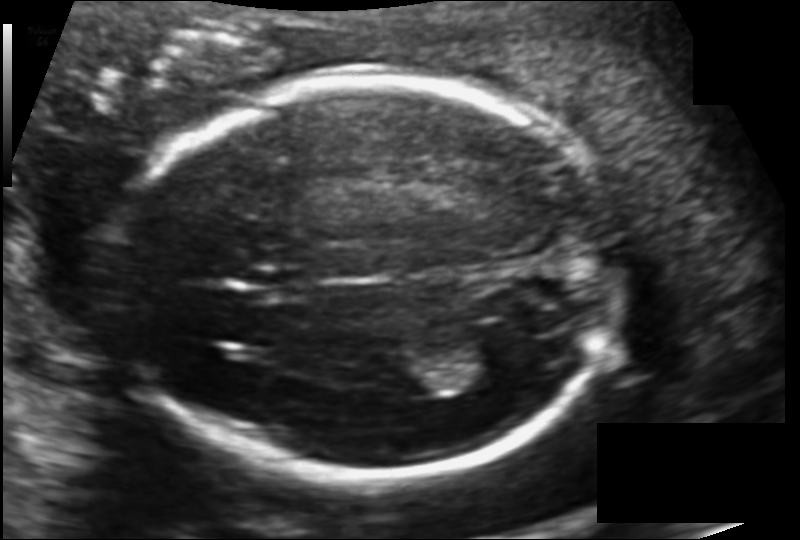
Fetal head ultrasound. Image width: 101.2 mm. Locate the fetal head and, if visible, the cavum septum pellucidum (CSP) and lateral ventricle (LV). Give bounding boxes as [x1,y1,x2,y2].

Head: [122,80,620,478]